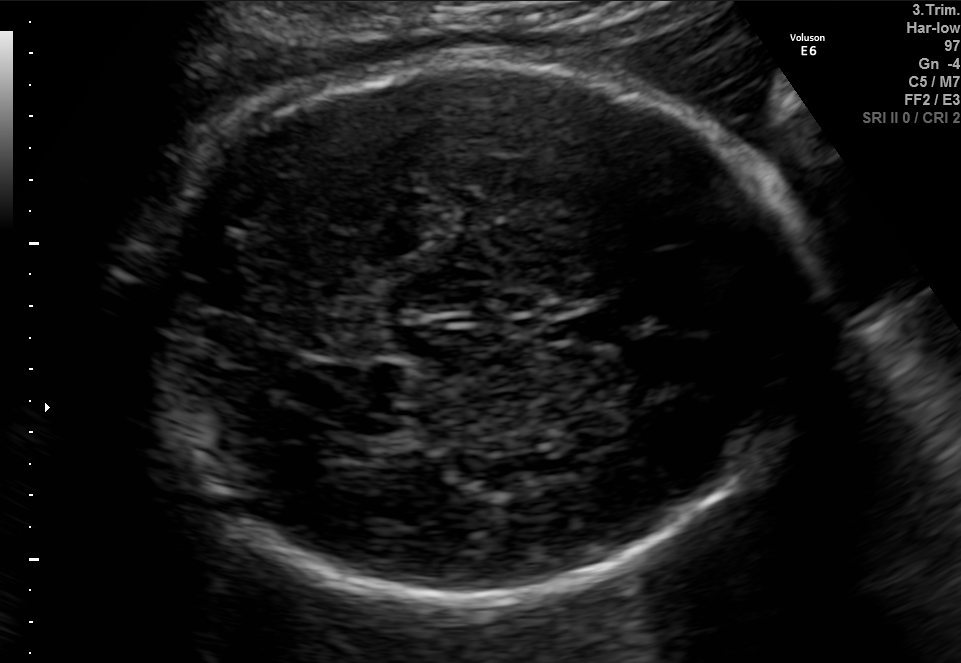
Fetal brain, trans-thalamic plane. Locate the fetal head and, if visible, the cavum septum pellucidum (CSP) and lateral ventricle (LV). Give bounding boxes as [x1,y1,x2,y2].

Head: [133,59,812,606]
CSP: [555,309,627,347]